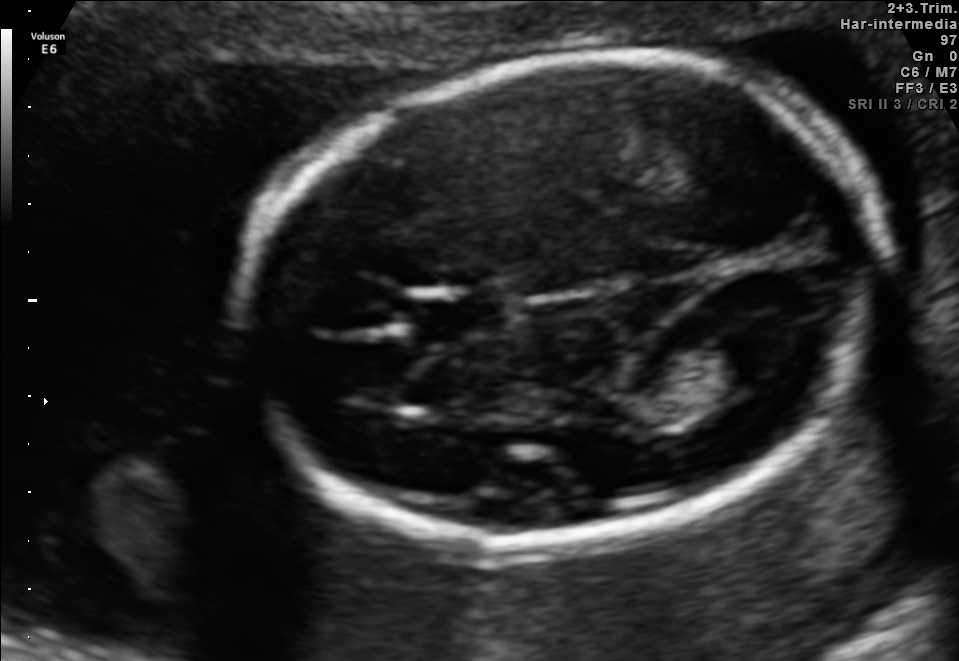
Fetal brain, trans-ventricular plane. Locate the lateral ventricle.

Lateral ventricle: [702,306,809,395]